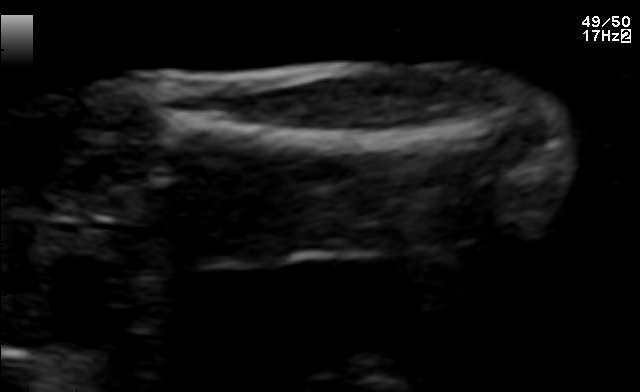
Identify the standard plane in this ultrasound image: fetal abdomen, fetal brain, fetal femur, fetal thorax, maternal cervix, or other. If it's fetal brain and one of the three standard brain planes (trans-thalamic, trans-cerebellum, trans-ventricular), name which.

Fetal femur